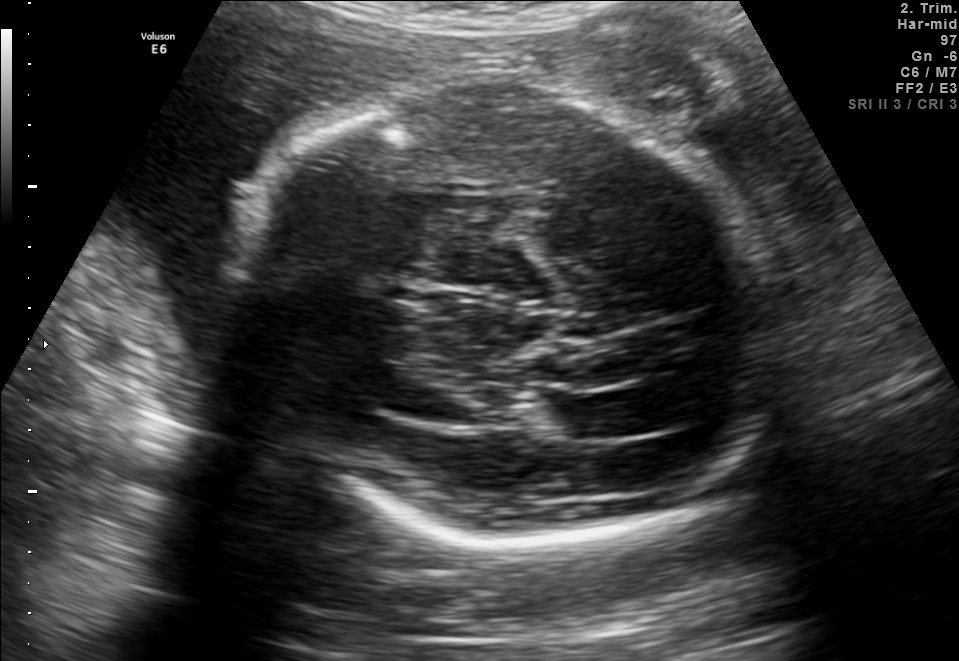
Fetal brain, trans-thalamic plane. Locate the fetal head.

Head: [221,83,786,546]